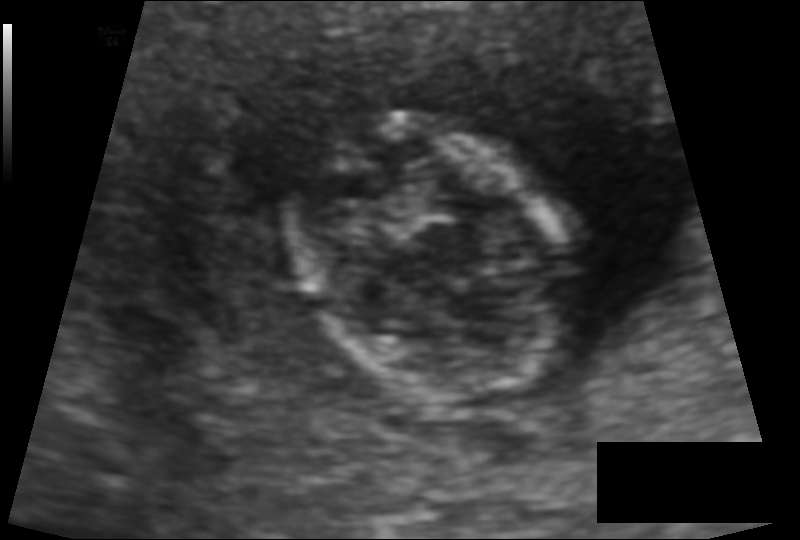
What is the fetal head circumference? Image width is 72.9 mm.

79.3 mm